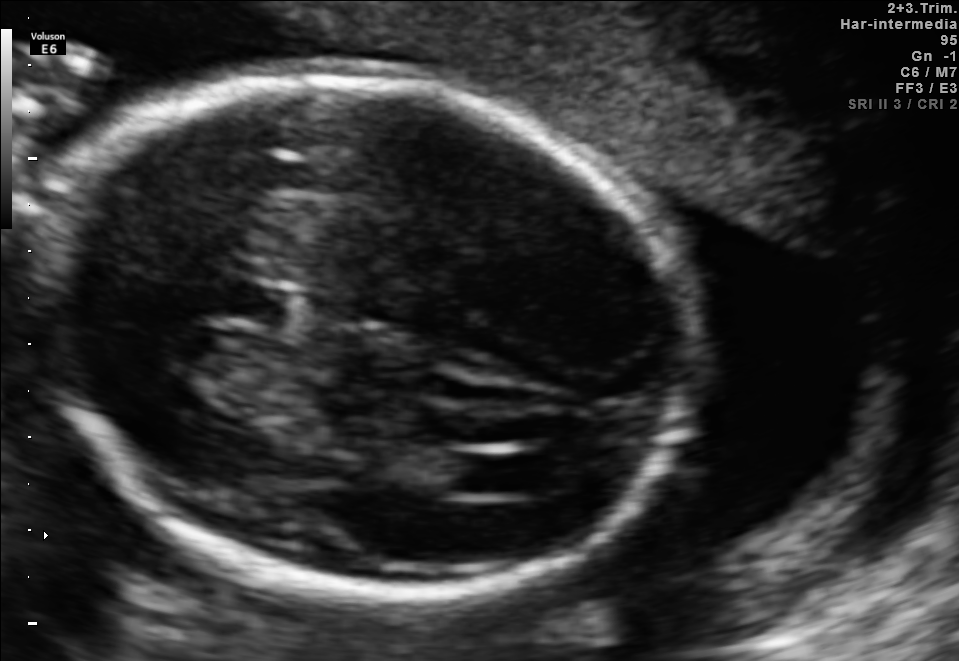
Fetal brain, trans-ventricular plane. Locate the fetal head and, if visible, the cavum septum pellucidum (CSP) and lateral ventricle (LV). Give bounding boxes as [x1,y1,x2,y2].

Head: [29,62,704,607]
CSP: [212,278,289,329]
Lateral ventricle: [451,455,514,493]